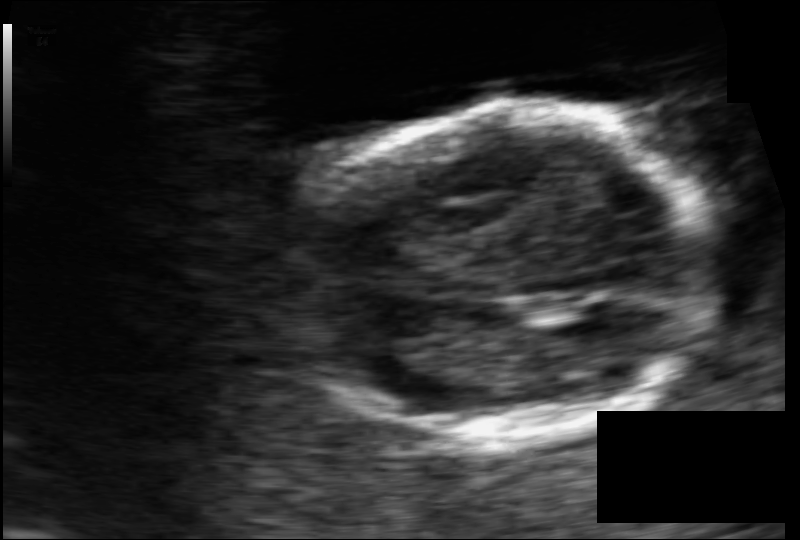
In this fetal head ultrasound, give the bounding box of the fetal head. Image width: 67.0 mm.

[291,105,719,440]